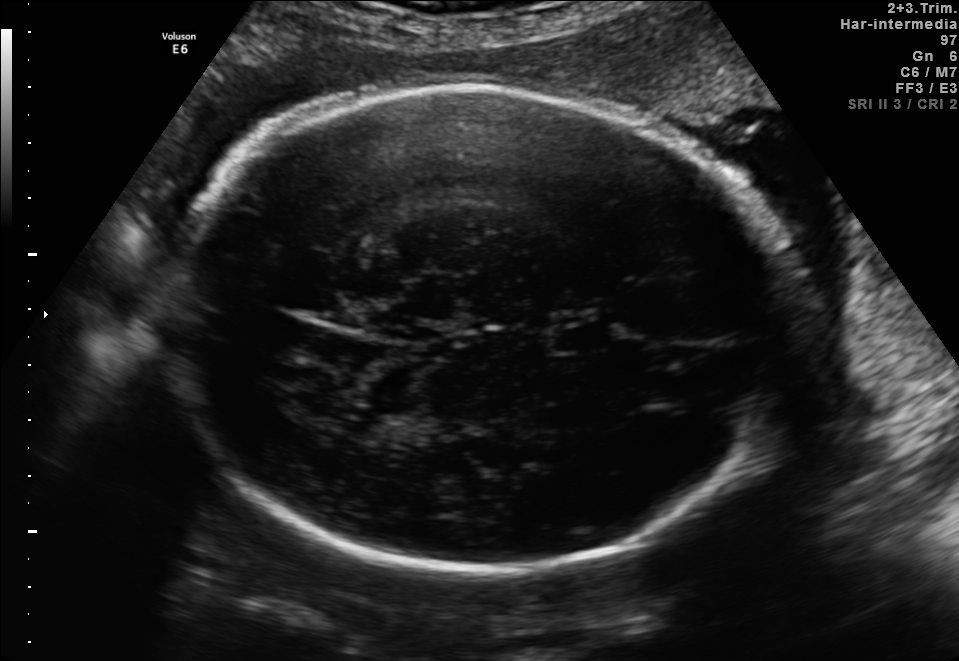
Fetal brain, trans-thalamic plane. Where is the cavum septum pellucidum?

CSP bounding box: [553,324,615,352]